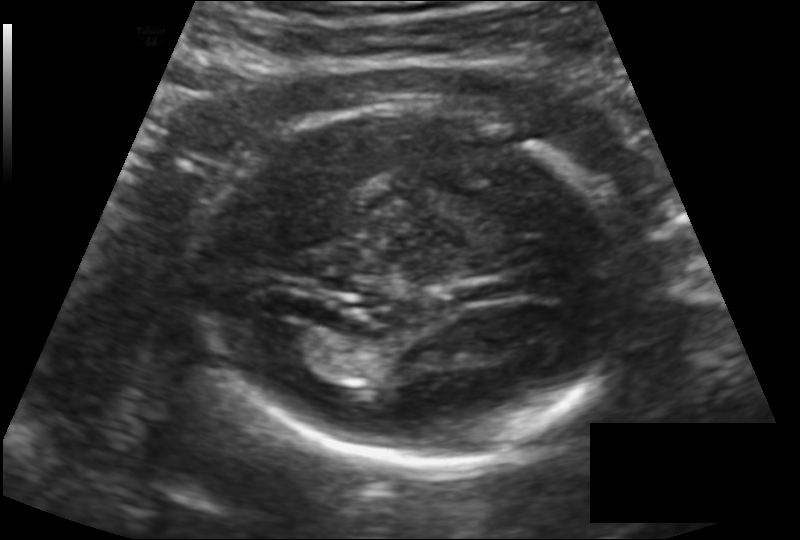
Estimate the fetal head circumference from this 2D ultrasound.

Head circumference: 178.3 mm (image width 113.7 mm).